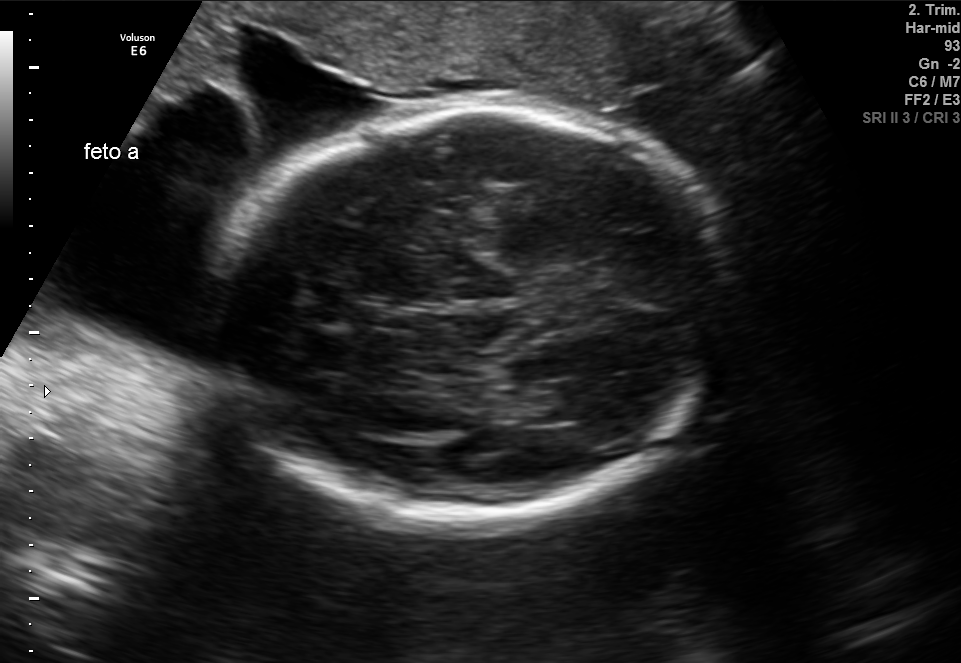
Which standard ultrasound plane is shown: fetal abdomen, fetal brain, fetal femur, fetal thorax, maternal cervix, or other? If it's fetal brain and one of the three standard brain planes (trans-thalamic, trans-cerebellum, trans-ventricular), name which.

Fetal brain (trans-thalamic plane)